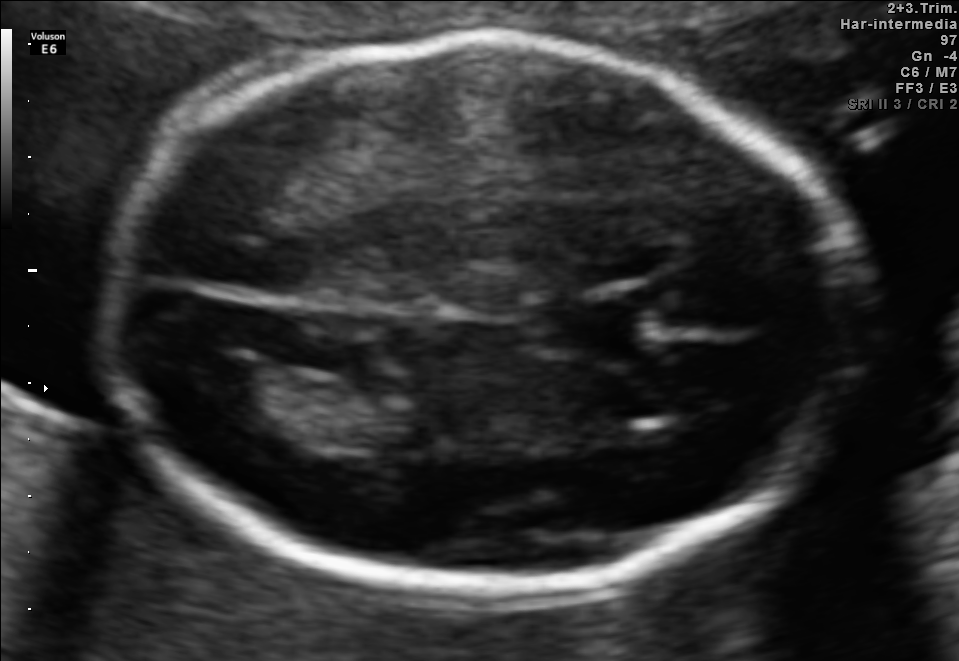
Fetal brain, trans-ventricular plane. Where is the cavum septum pellucidum?

CSP bounding box: [523,298,649,351]